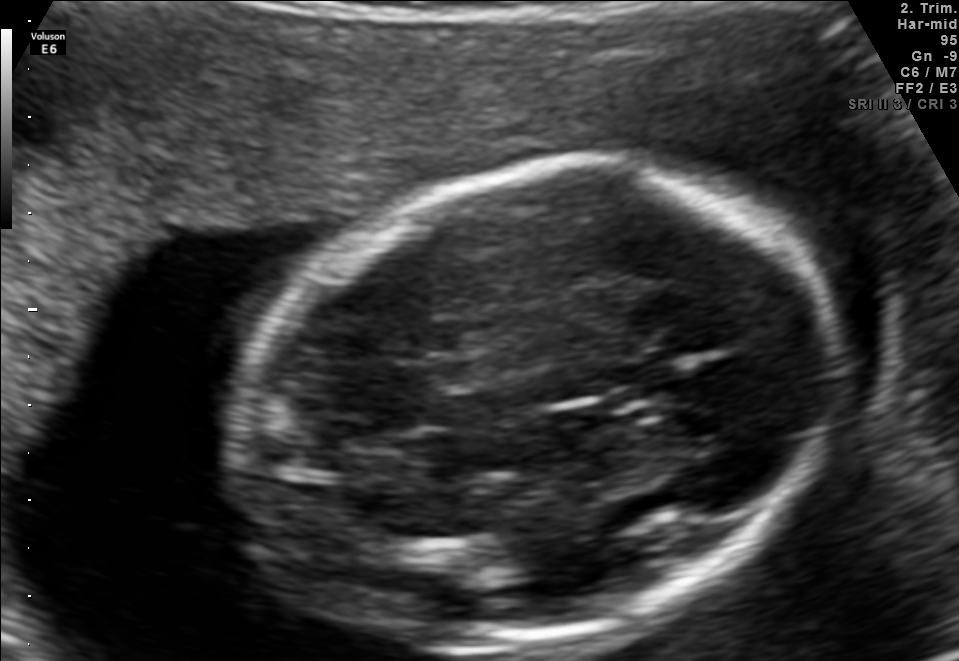
In this fetal brain, trans-thalamic plane, give the bounding box of the fetal head.

[232,155,839,654]